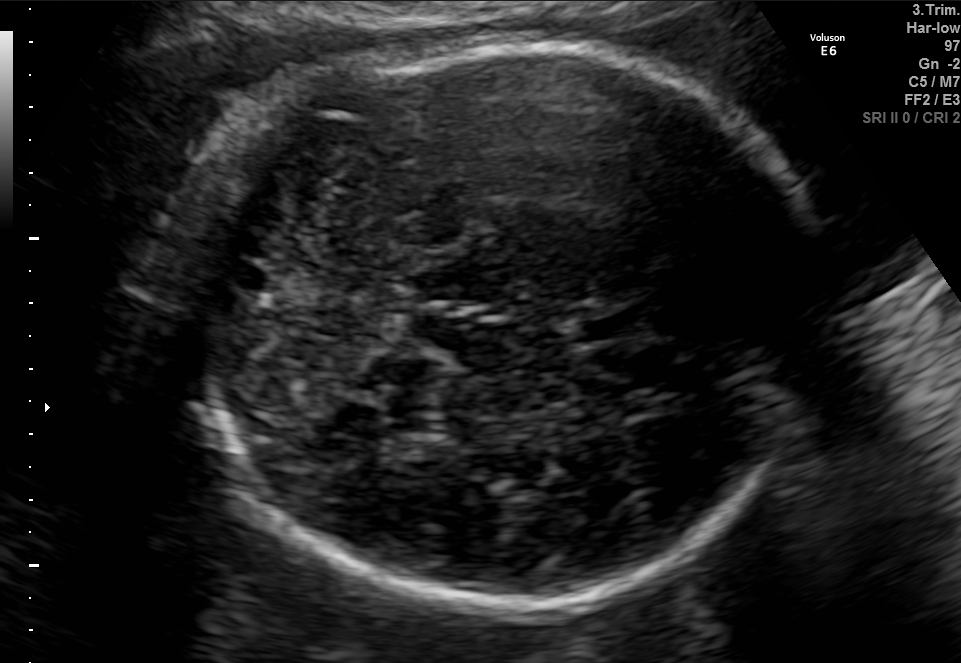
Fetal brain, trans-cerebellum plane. Give [x1,y1,x2,y2] bounding boxes for each visible structure among: fetal head, CSP, LV.

Head: [220,48,805,615]
CSP: [571,309,645,345]